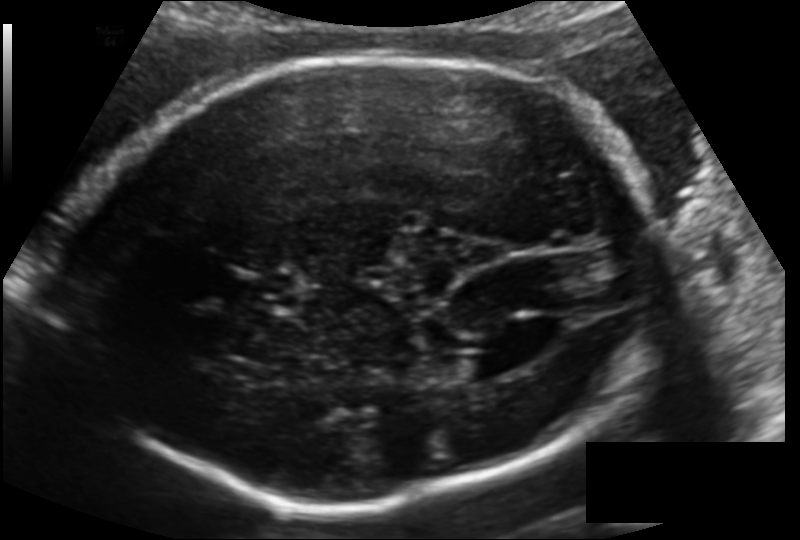
In this fetal head ultrasound, give the bounding box of the fetal head. Image width: 118.6 mm.

[61,57,662,507]